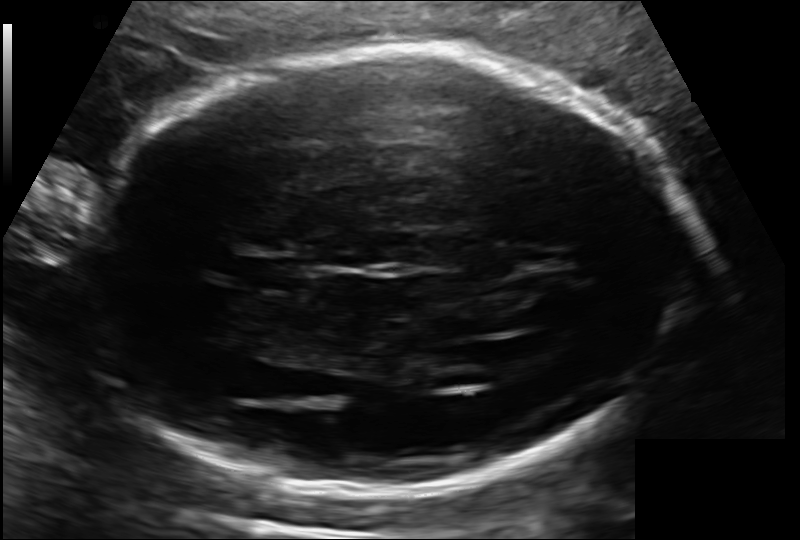
From this fetal ultrasound, estimate the head circumference (image width 114.4 mm).

Head circumference: 249.5 mm.